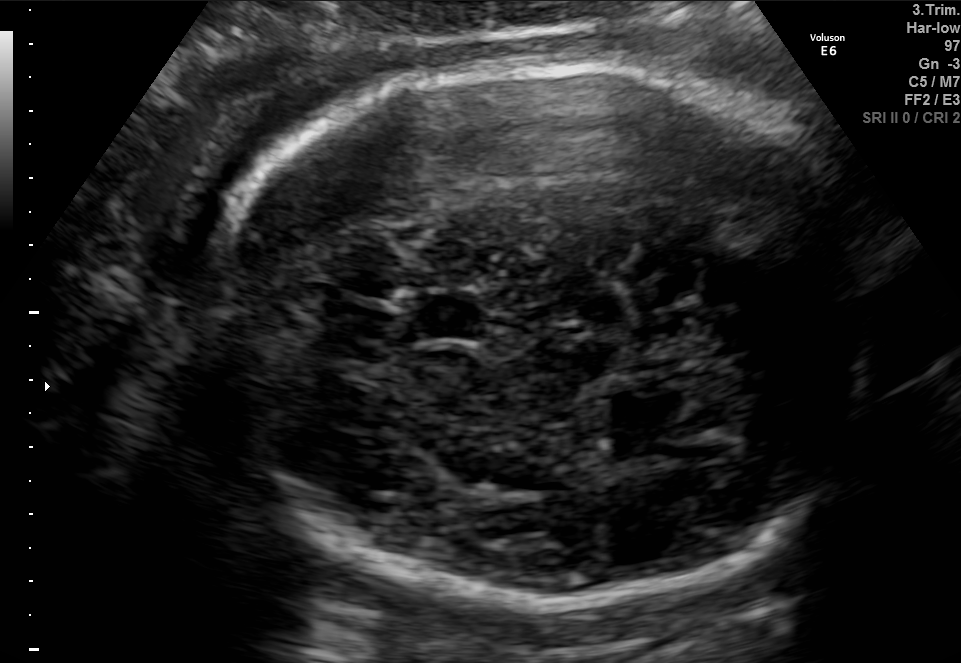
Fetal brain, trans-thalamic plane. Locate the fetal head and, if visible, the cavum septum pellucidum (CSP) and lateral ventricle (LV). Give bounding boxes as [x1,y1,x2,y2].

Head: [191,61,894,594]
CSP: [412,293,489,343]